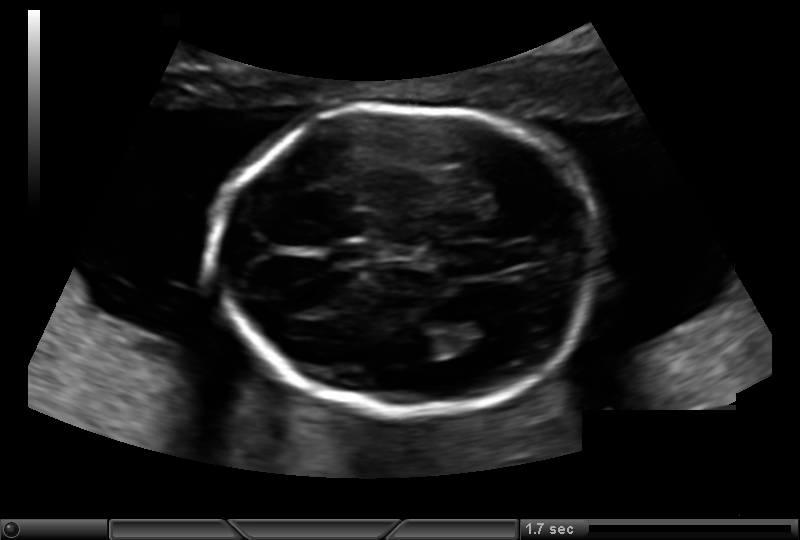
In this fetal head ultrasound, give bounding boxes for the head outline, cavum septum pellucidum (CSP), and lateral ventricle (LV), where visible. Image width: 107.7 mm.

Head: [215,106,596,413]
CSP: [334,242,375,263]